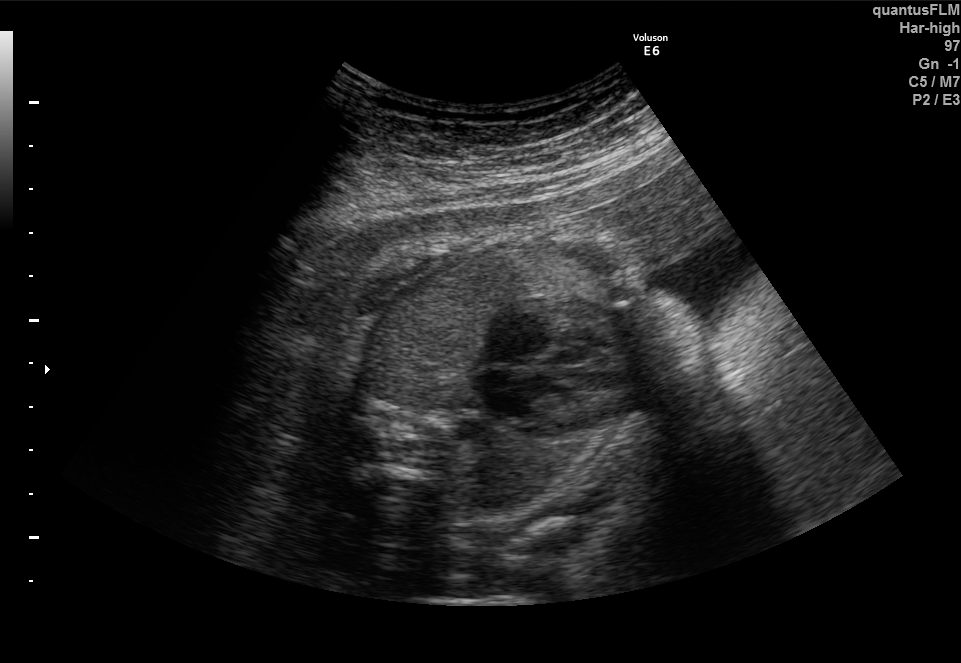
Identify the standard plane in this ultrasound image: fetal abdomen, fetal brain, fetal femur, fetal thorax, maternal cervix, or other. If it's fetal brain and one of the three standard brain planes (trans-thalamic, trans-cerebellum, trans-ventricular), name which.

Fetal thorax